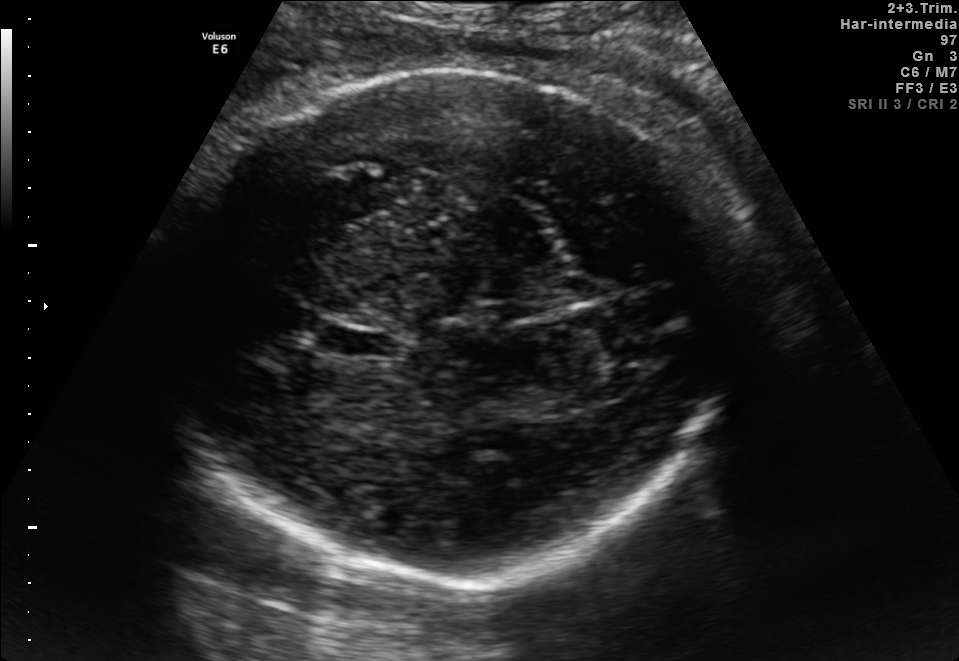
In this fetal brain, trans-thalamic plane, give the bounding box of the cavum septum pellucidum.

[331,325,404,361]